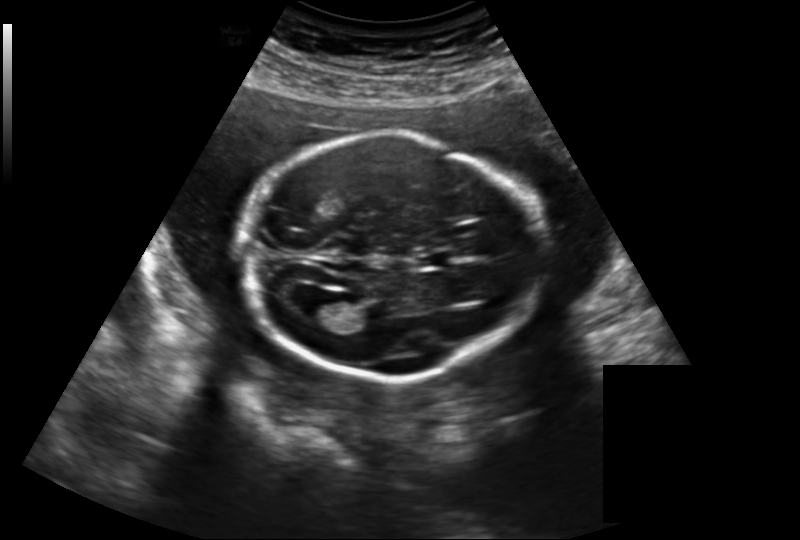
Measure the fetal head circumference shown in this ultrasound image. Image width: 175.2 mm.

Head circumference: 195.9 mm.